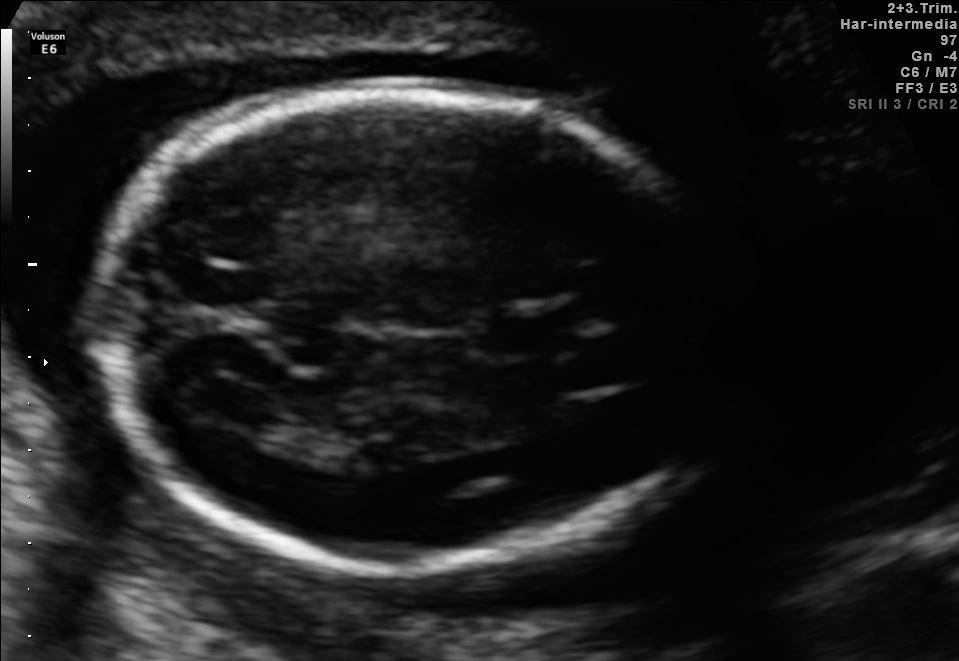
Fetal brain, trans-ventricular plane. Where is the fetal head?

Head bounding box: [82,78,753,589]